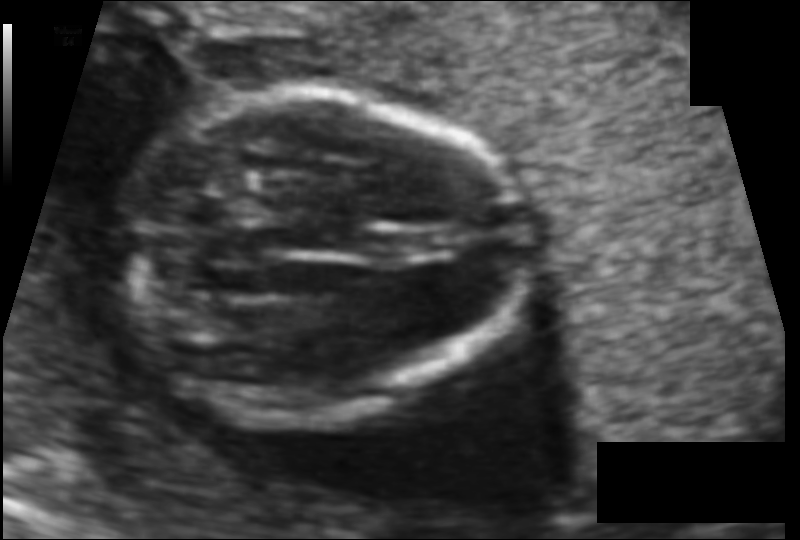
Fetal head ultrasound. Image width: 71.6 mm. Locate the fetal head and, if visible, the cavum septum pellucidum (CSP) and lateral ventricle (LV). Give bounding boxes as [x1,y1,x2,y2].

Head: [124,91,524,422]
CSP: [372,230,438,261]